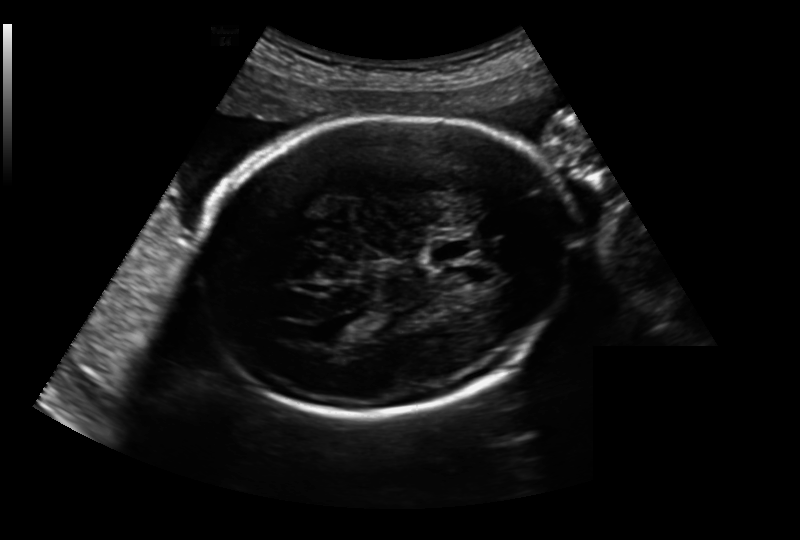
Estimate the fetal head circumference from this 2D ultrasound.

Head circumference: 233.3 mm (image width 170.6 mm).